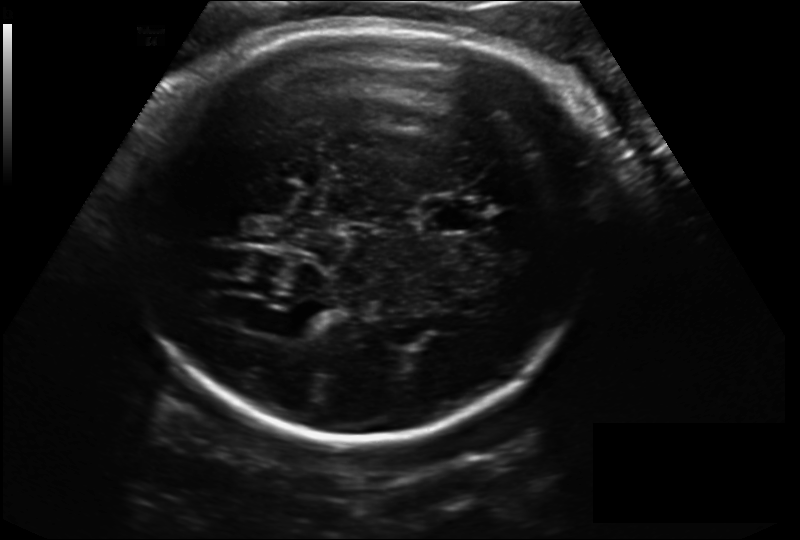
Fetal head ultrasound. Image width: 158.7 mm. Where is the lateral ventricle?

Lateral ventricle bounding box: [266,307,321,344]